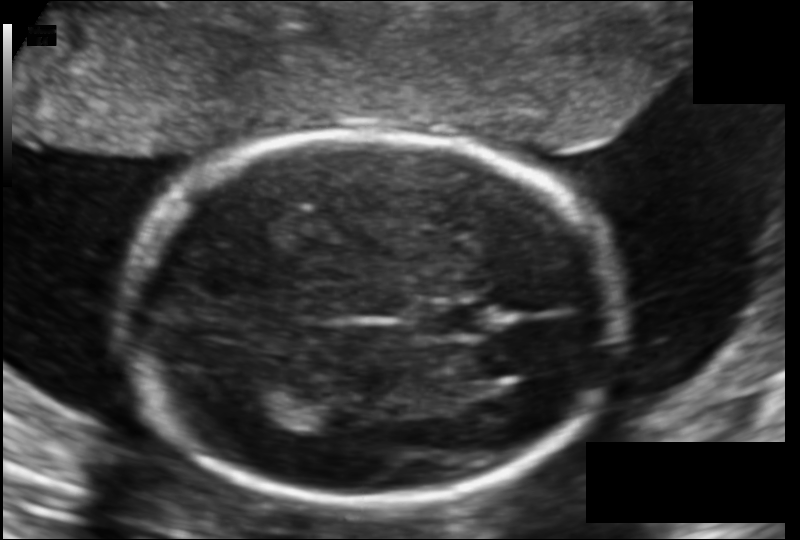
Fetal head ultrasound. Image width: 98.4 mm. Give [x1,y1,x2,y2] bounding boxes for each visible structure among: fetal head, CSP, LV.

Head: [125,134,618,506]
CSP: [413,303,489,340]